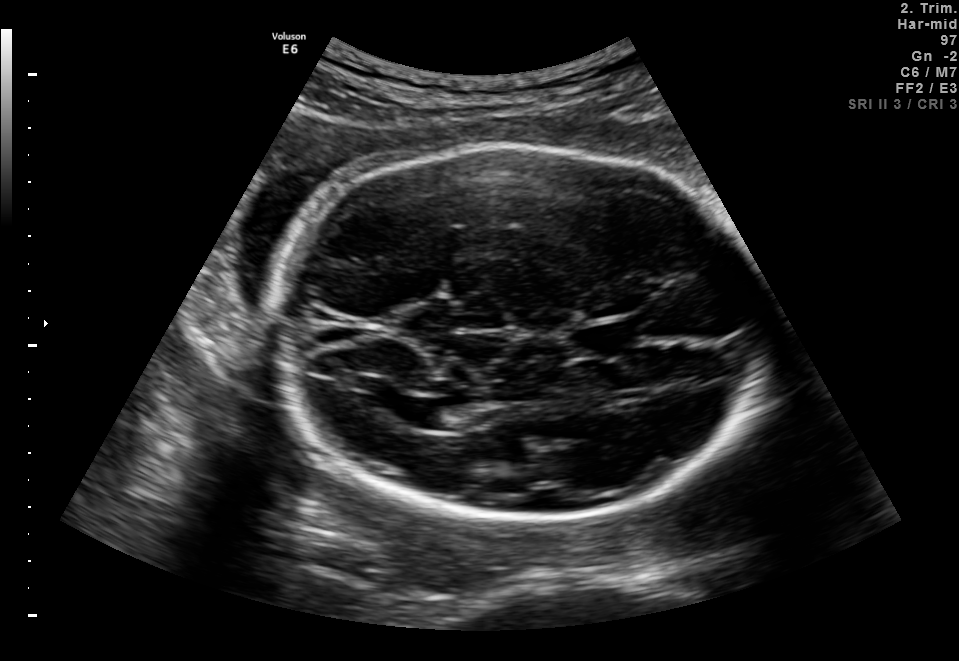
In this fetal brain, trans-ventricular plane, give the bounding box of the fetal head.

[268,142,773,529]